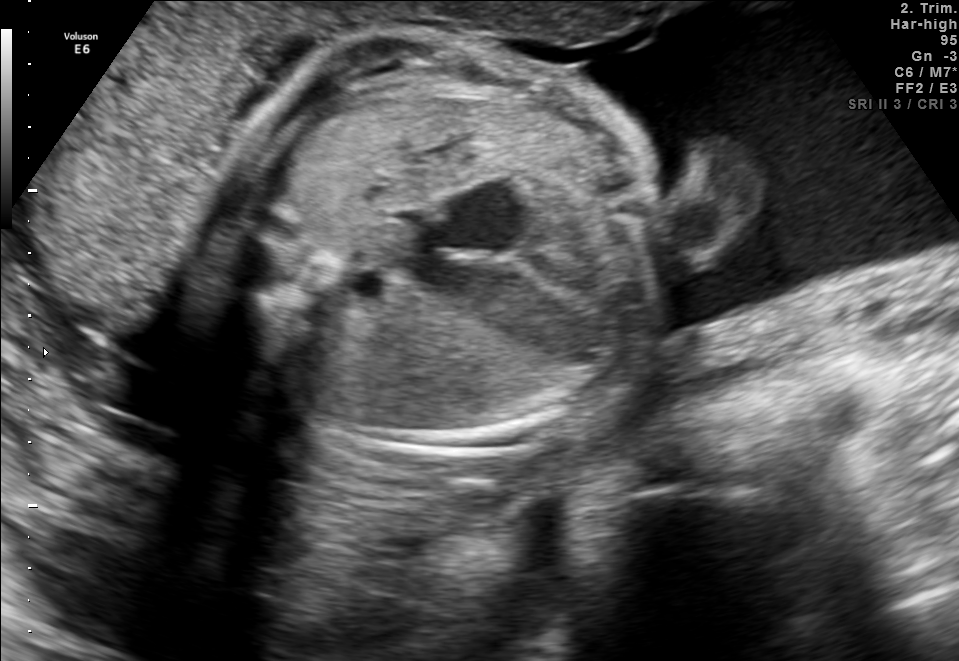
Which standard ultrasound plane is shown: fetal abdomen, fetal brain, fetal femur, fetal thorax, maternal cervix, or other? If it's fetal brain and one of the three standard brain planes (trans-thalamic, trans-cerebellum, trans-ventricular), name which.

Fetal thorax